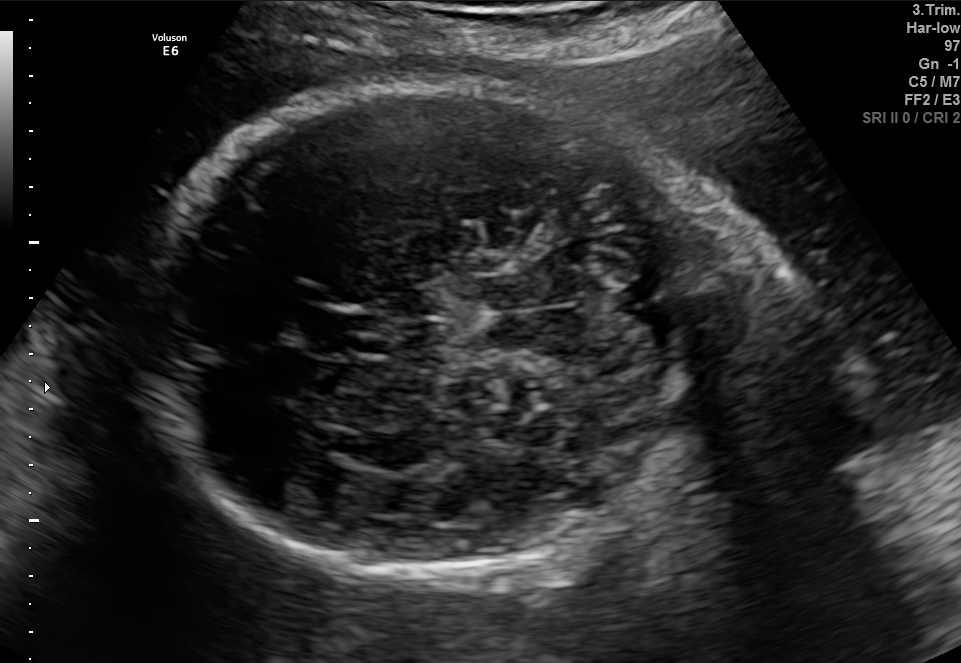
Fetal brain, trans-cerebellum plane. Locate the fetal head.

Head: [146,81,723,578]